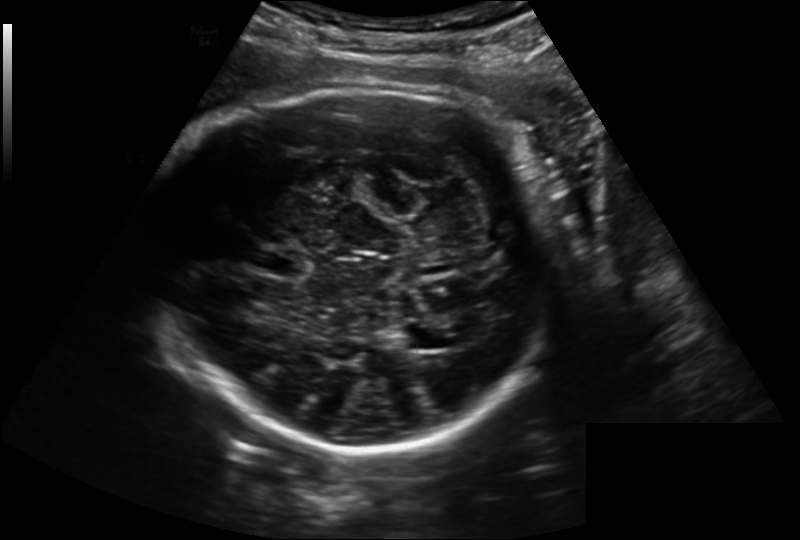
In this fetal head ultrasound, give the bounding box of the fetal head. Image width: 177.2 mm.

[148,80,554,447]